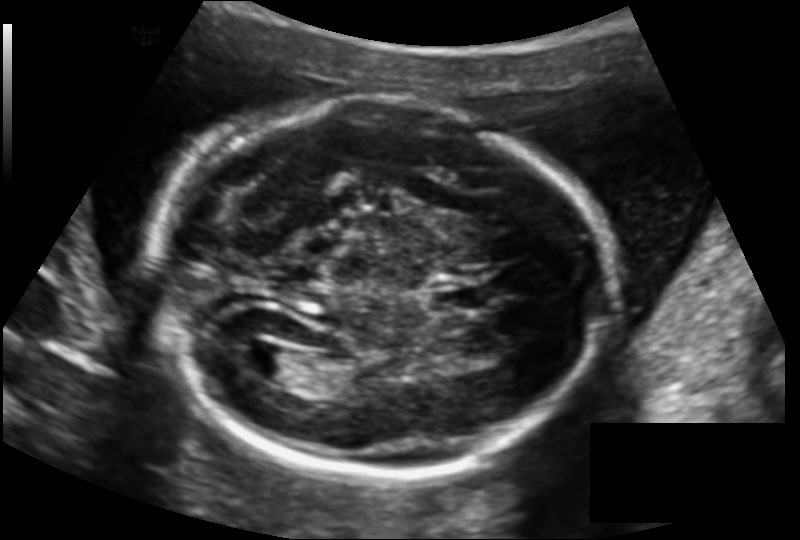
Fetal head ultrasound. Image width: 116.1 mm. Locate the cavum septum pellucidum.

CSP: [433,284,485,312]